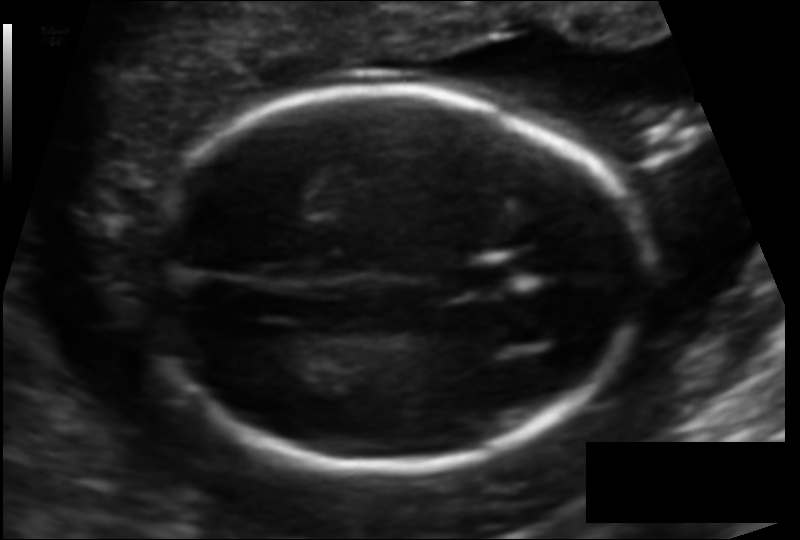
Measure the fetal head circumference shown in this ultrasound image. Image width: 91.5 mm.

Head circumference: 162.0 mm.